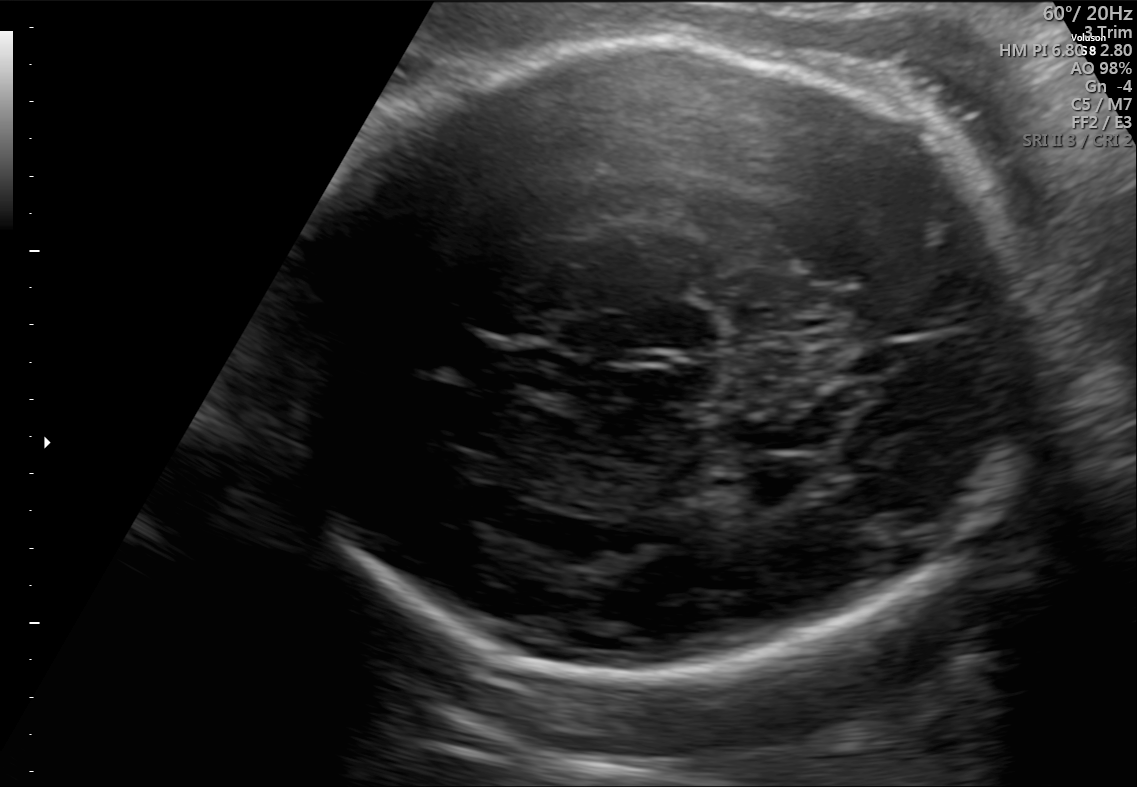
Identify the standard plane in this ultrasound image: fetal abdomen, fetal brain, fetal femur, fetal thorax, maternal cervix, or other. If it's fetal brain and one of the three standard brain planes (trans-thalamic, trans-cerebellum, trans-ventricular), name which.

Fetal brain (trans-thalamic plane)